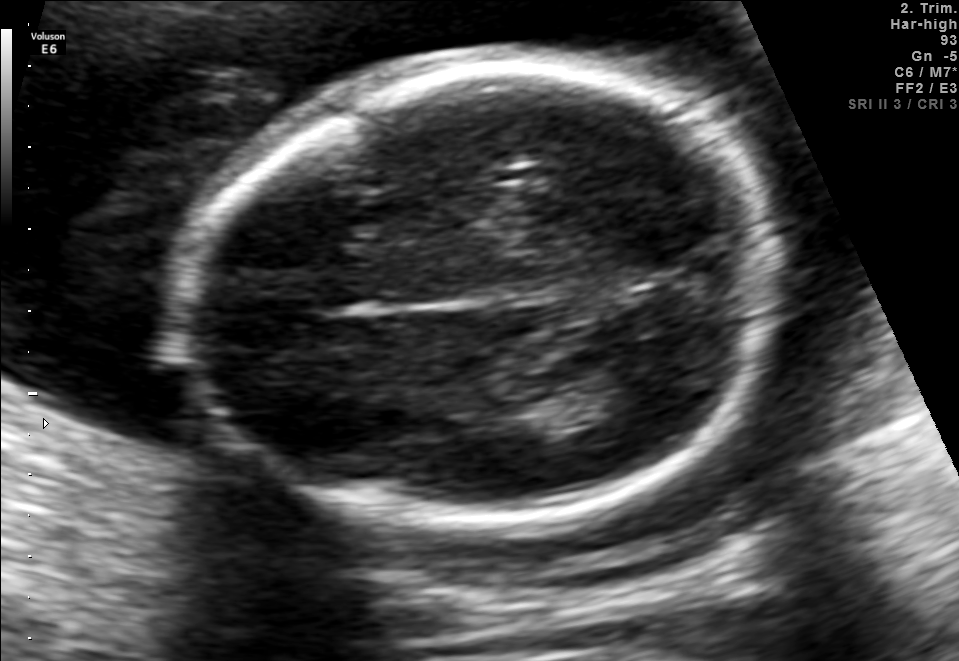
Fetal brain, trans-thalamic plane. Locate the fetal head.

Head: [183,64,782,521]